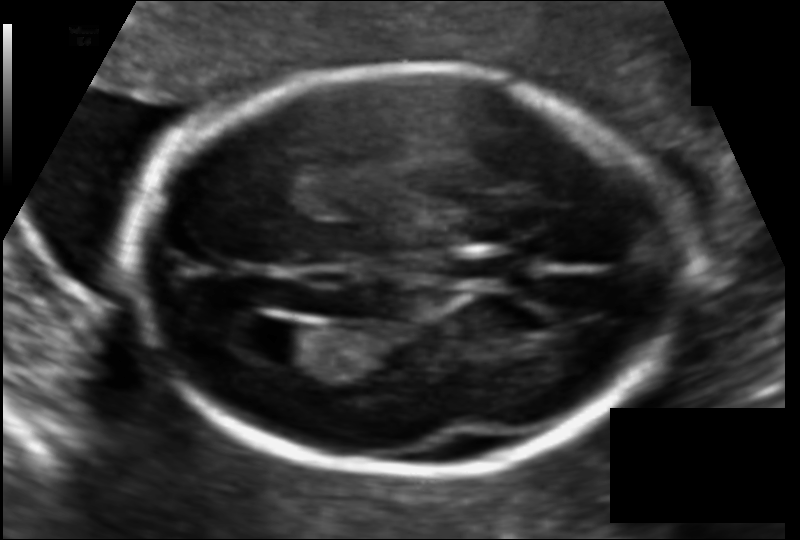
Fetal head ultrasound. Image width: 89.2 mm. Where is the cavum septum pellucidum?

CSP bounding box: [450,252,517,284]